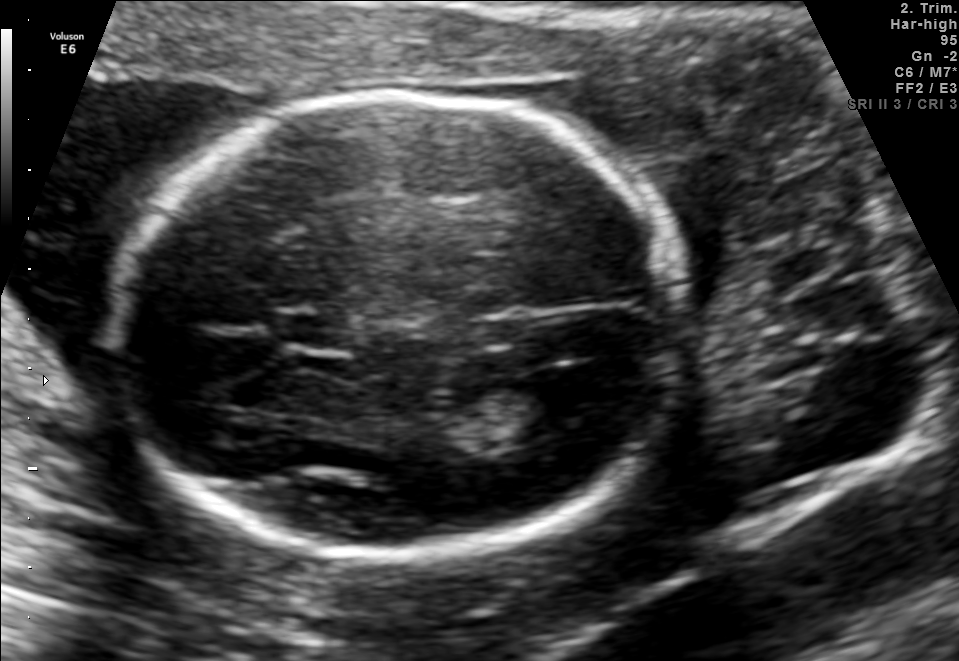
In this fetal brain, trans-ventricular plane, give bounding boxes for the head outline, cavum septum pellucidum (CSP), and lateral ventricle (LV), where visible.

Head: [103,86,700,567]
CSP: [269,309,364,354]
Lateral ventricle: [503,352,618,443]